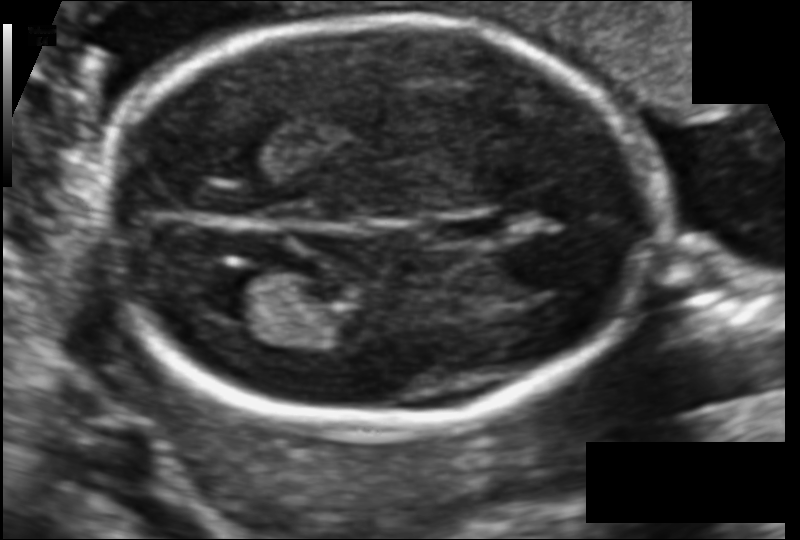
Fetal head ultrasound. Image width: 84.6 mm. Locate the fetal head.

Head: [99,17,662,431]